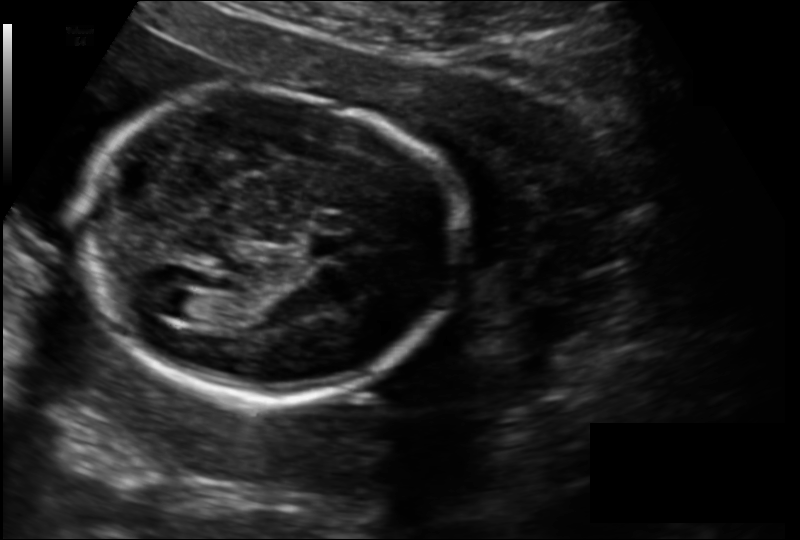
What is the fetal head circumference? Image width is 119.1 mm.

169.7 mm